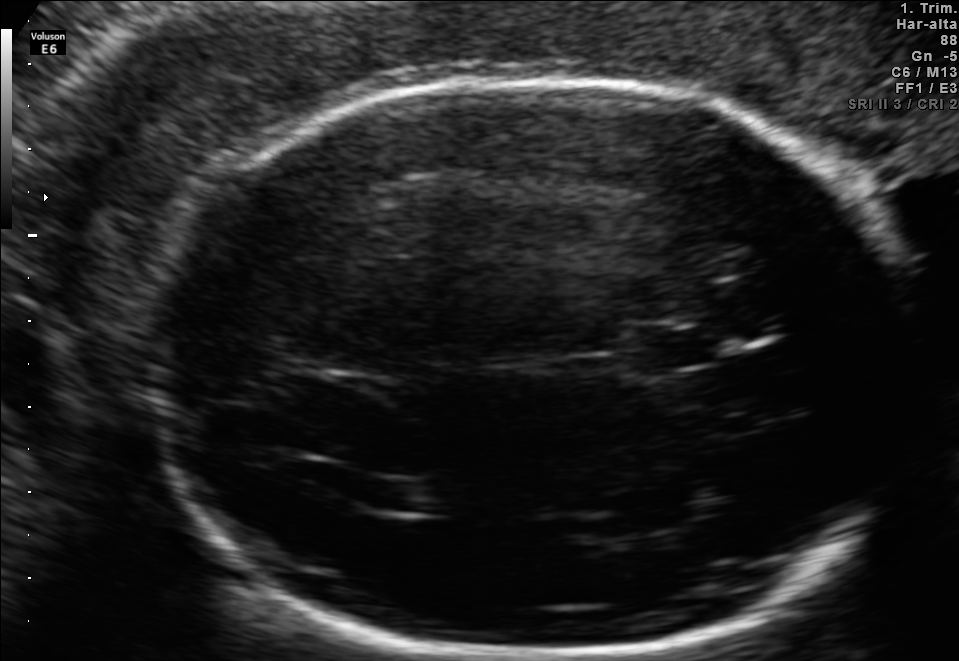
In this fetal brain, trans-thalamic plane, give the bounding box of the fetal head.

[135,83,912,656]